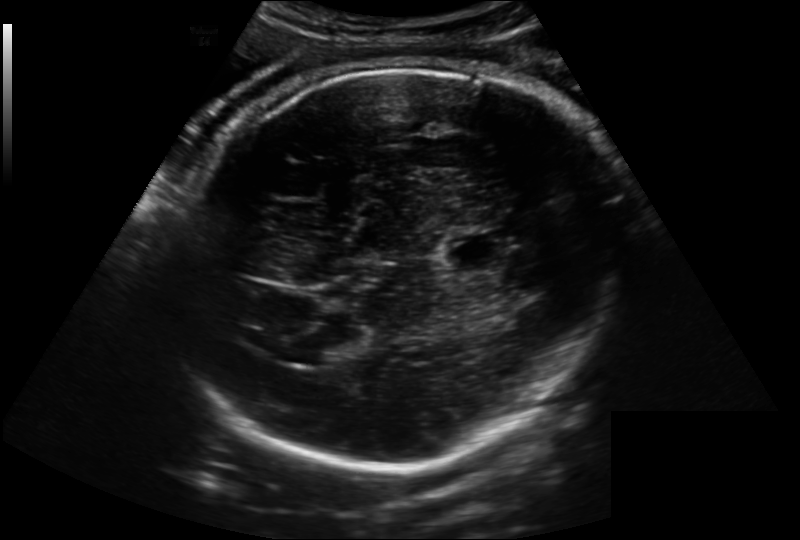
Measure the fetal head circumference shown in this ultrasound image. Image width: 177.3 mm.

Head circumference: 306.9 mm.